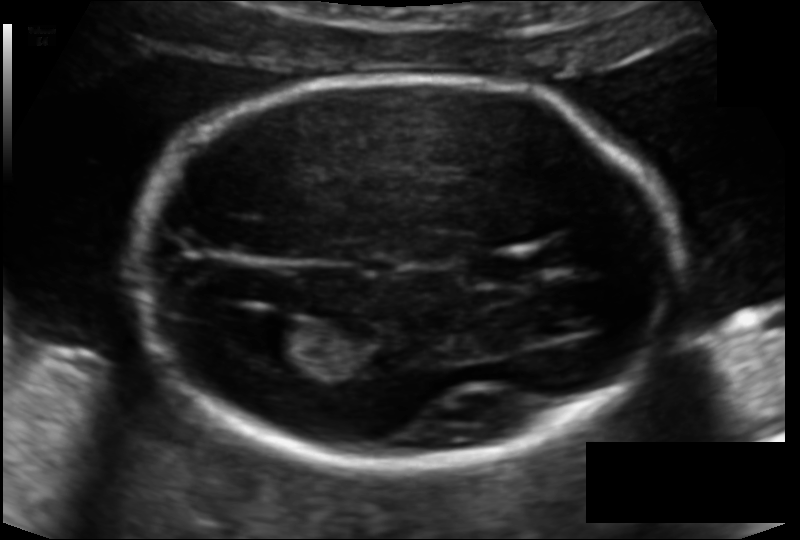
Fetal head ultrasound. Image width: 95.2 mm. Locate the fetal head and, if visible, the cavum septum pellucidum (CSP) and lateral ventricle (LV). Give bounding boxes as [x1,y1,x2,y2].

Head: [128,76,681,462]
CSP: [466,246,547,290]
Lateral ventricle: [231,311,317,366]